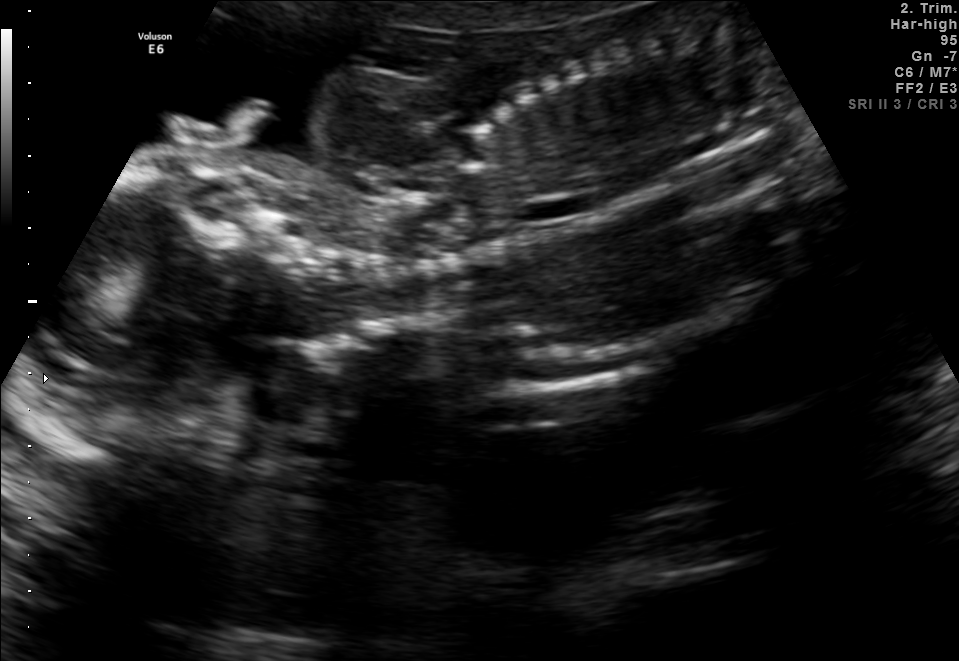
Classify this ultrasound image as one of these — fetal abdomen, fetal brain, fetal femur, fetal thorax, maternal cervix, or other. If it's fetal brain and one of the three standard brain planes (trans-thalamic, trans-cerebellum, trans-ventricular), name which.

Other